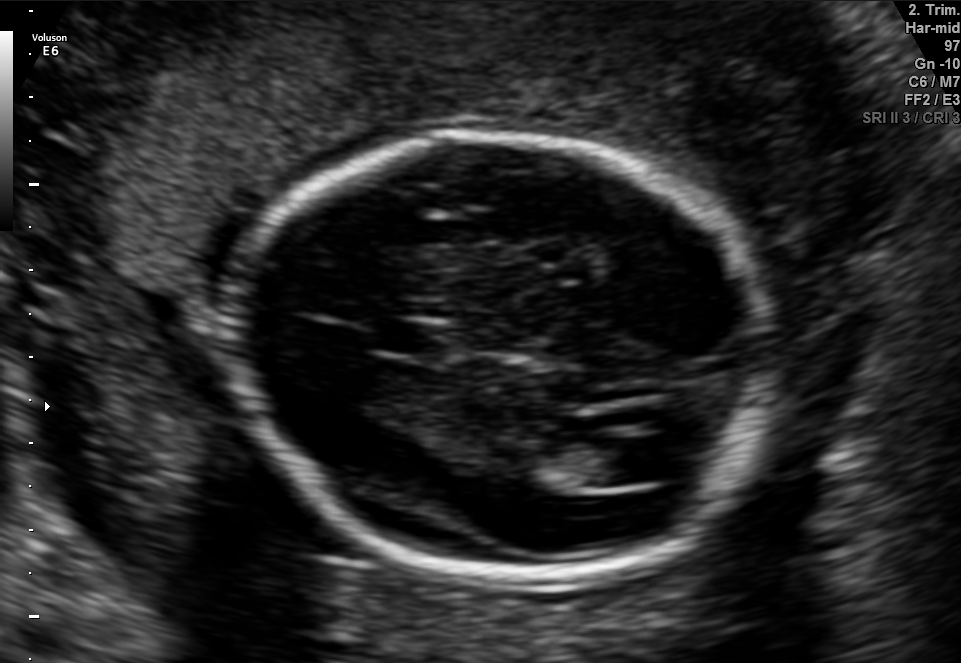
Fetal brain, trans-ventricular plane. Locate the fetal head.

Head: [228,124,777,593]